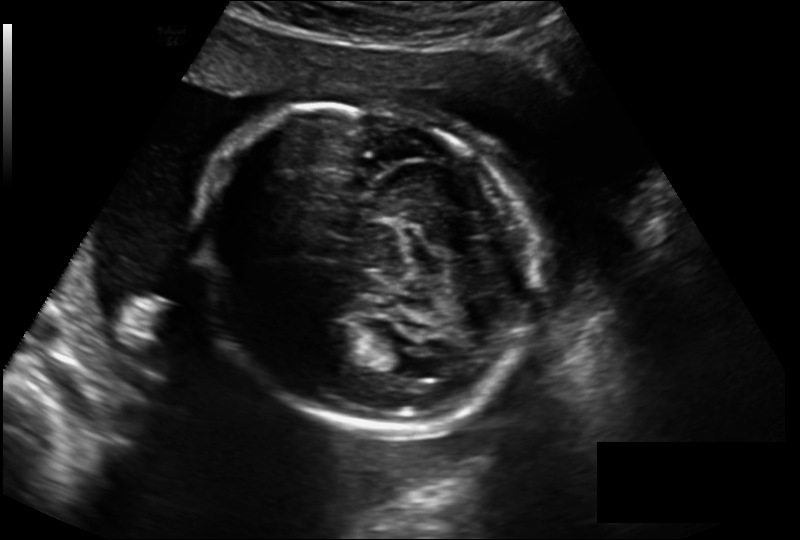
In this fetal head ultrasound, give the bounding box of the fetal head. Image width: 168.7 mm.

[196,104,537,433]